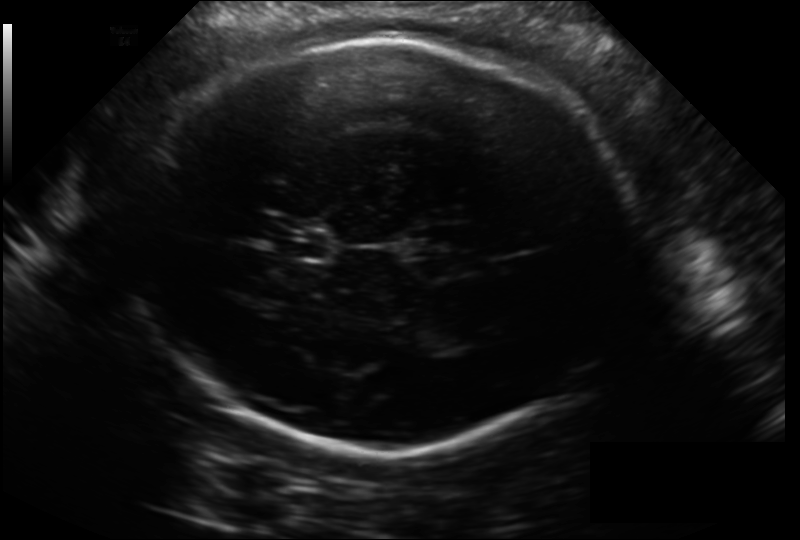
Fetal head ultrasound. Image width: 168.5 mm. Locate the fetal head.

Head: [130,37,630,451]